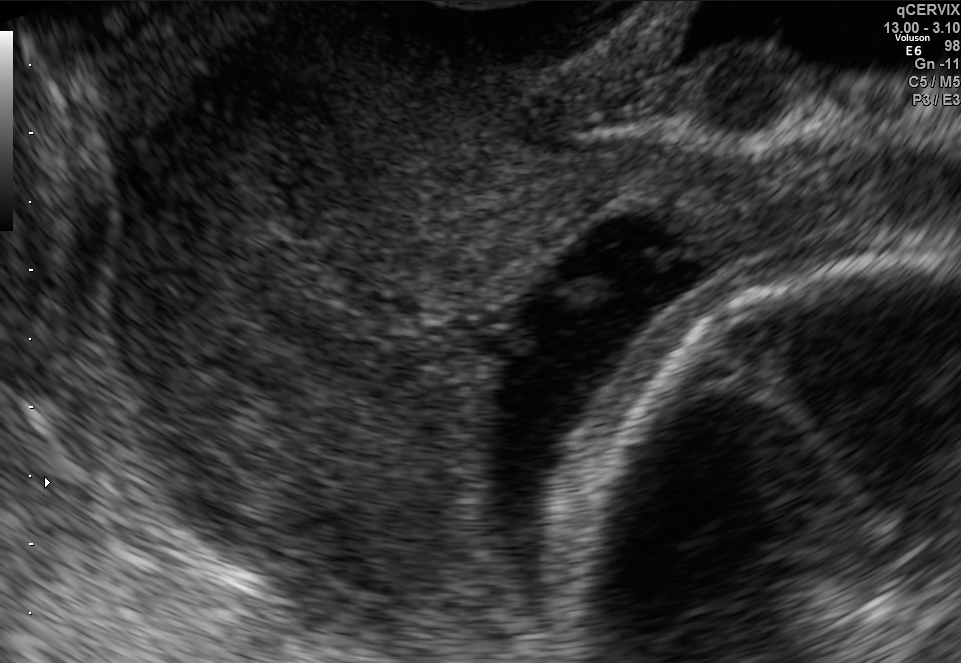
Classify this ultrasound image as one of these — fetal abdomen, fetal brain, fetal femur, fetal thorax, maternal cervix, or other. If it's fetal brain and one of the three standard brain planes (trans-thalamic, trans-cerebellum, trans-ventricular), name which.

Maternal cervix